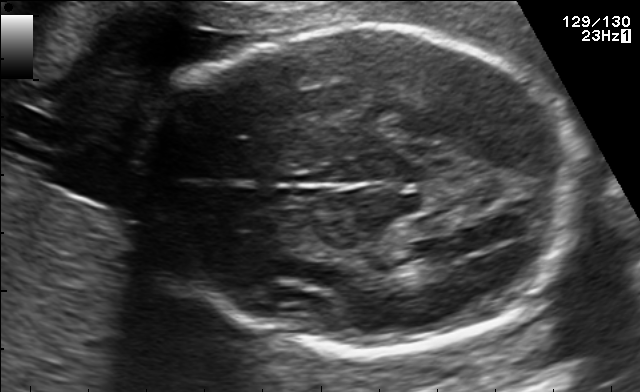
Classify this ultrasound image as one of these — fetal abdomen, fetal brain, fetal femur, fetal thorax, maternal cervix, or other. If it's fetal brain and one of the three standard brain planes (trans-thalamic, trans-cerebellum, trans-ventricular), name which.

Fetal brain (trans-ventricular plane)